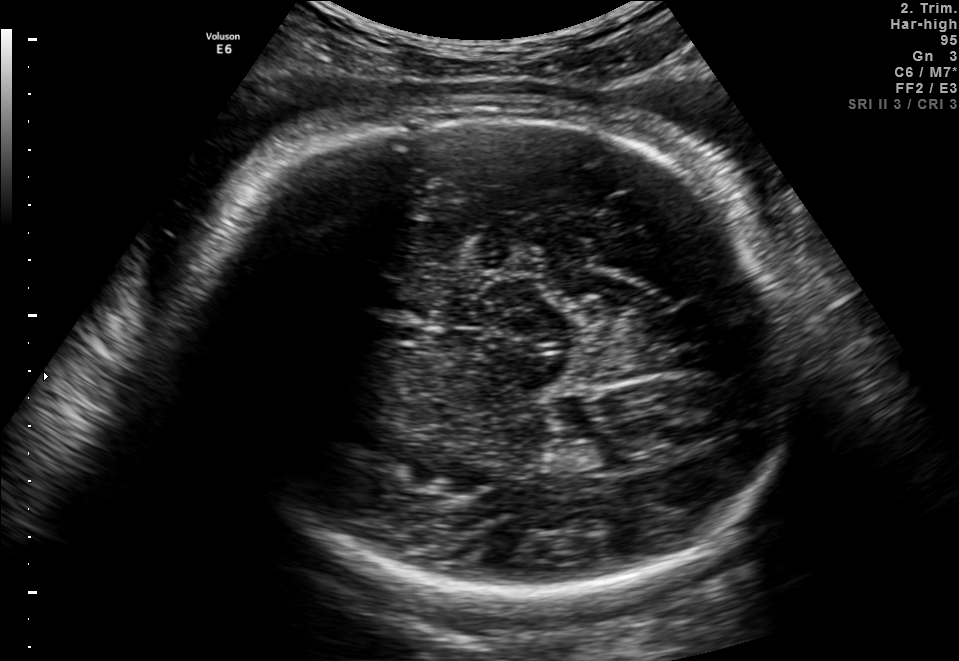
Fetal brain, trans-thalamic plane. Locate the fetal head.

Head: [193,116,804,601]